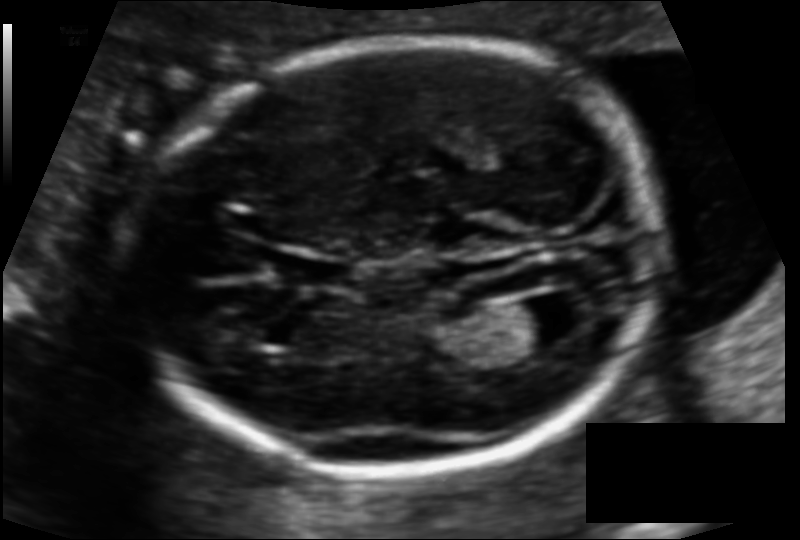
In this fetal head ultrasound, give bounding boxes for the head outline, cavum septum pellucidum (CSP), and lateral ventricle (LV), where visible. Image width: 88.1 mm.

Head: [138,40,662,471]
CSP: [284,253,353,292]
Lateral ventricle: [502,288,585,354]